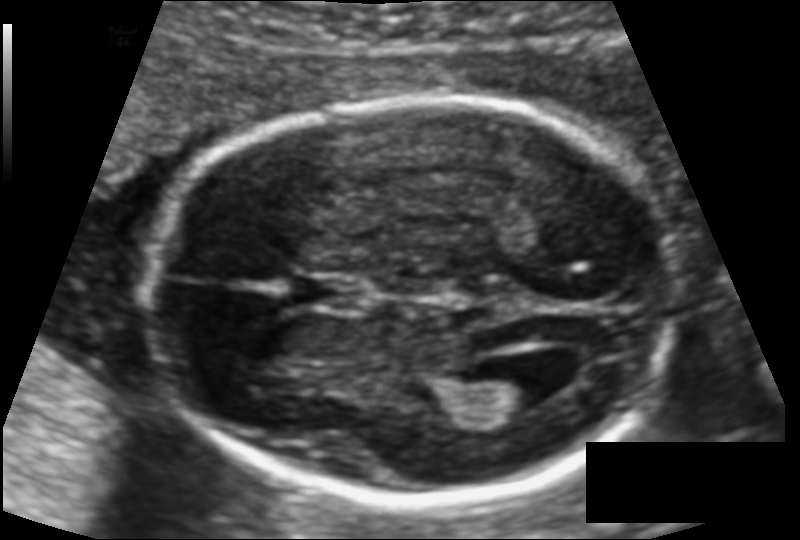
Fetal head ultrasound. Image width: 90.3 mm. Give [x1,y1,x2,y2] bounding boxes for each visible structure among: fetal head, CSP, LV.

Head: [148,96,679,498]
CSP: [292,275,364,310]
Lateral ventricle: [469,356,553,424]